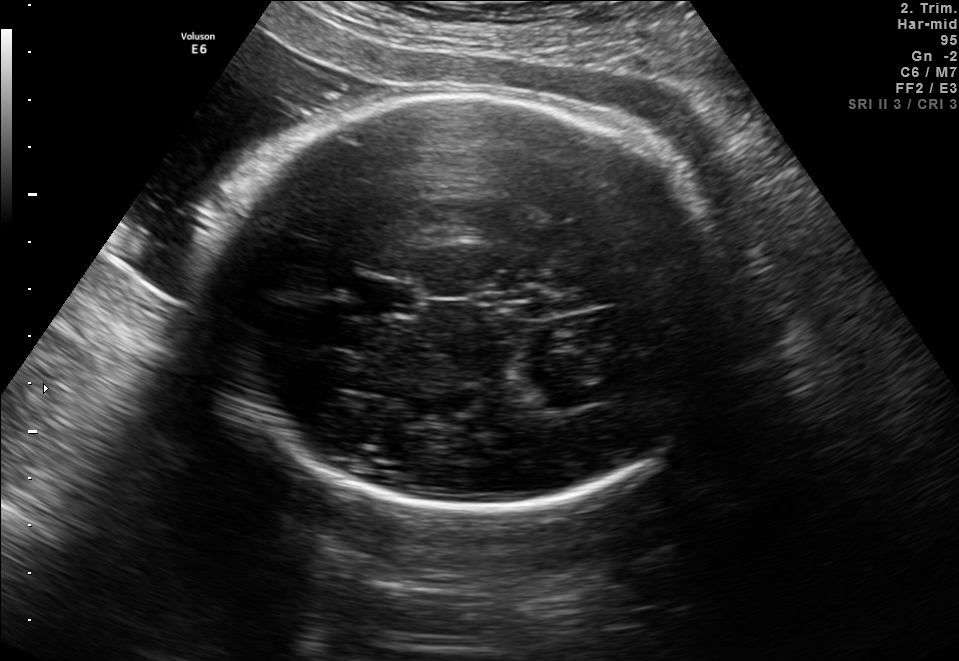
Fetal brain, trans-thalamic plane. Locate the cavum septum pellucidum.

CSP: [355,277,418,318]